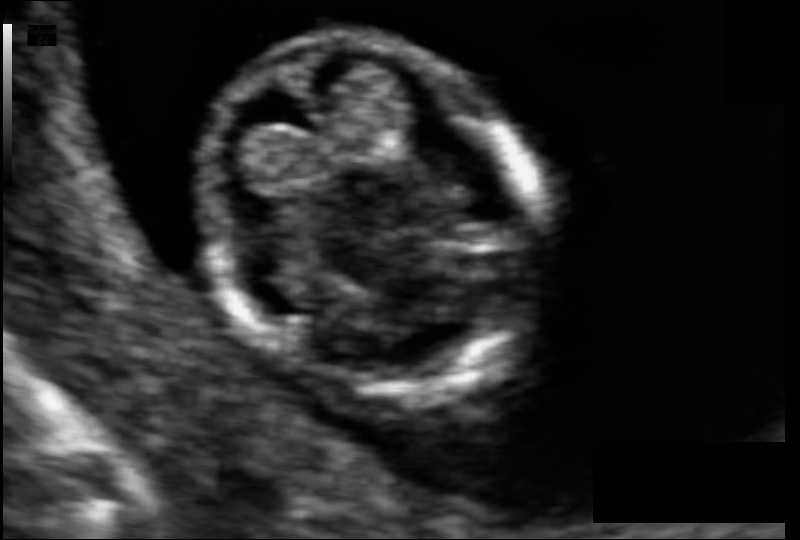
Fetal head ultrasound. Image width: 50.8 mm. Give [x1,y1,x2,y2] bounding boxes for each visible structure among: fetal head, CSP, LV.

Head: [206,35,537,402]